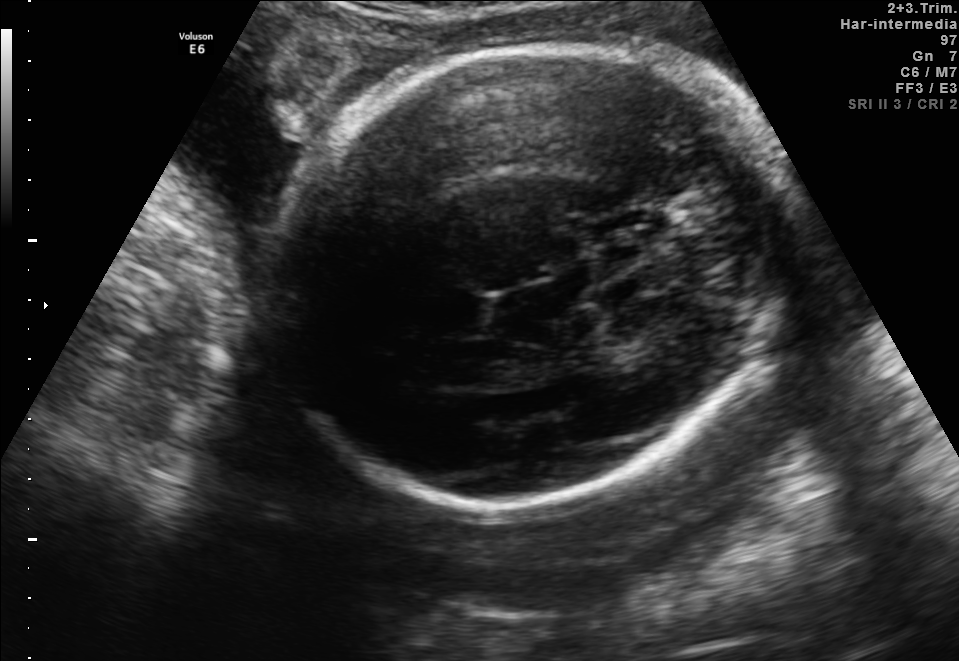
Fetal brain, trans-thalamic plane. Where is the fetal head?

Head bounding box: [266,43,787,510]